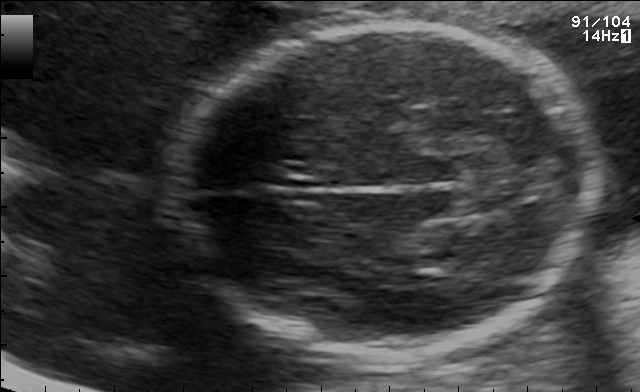
Which standard ultrasound plane is shown: fetal abdomen, fetal brain, fetal femur, fetal thorax, maternal cervix, or other? If it's fetal brain and one of the three standard brain planes (trans-thalamic, trans-cerebellum, trans-ventricular), name which.

Fetal brain (trans-thalamic plane)